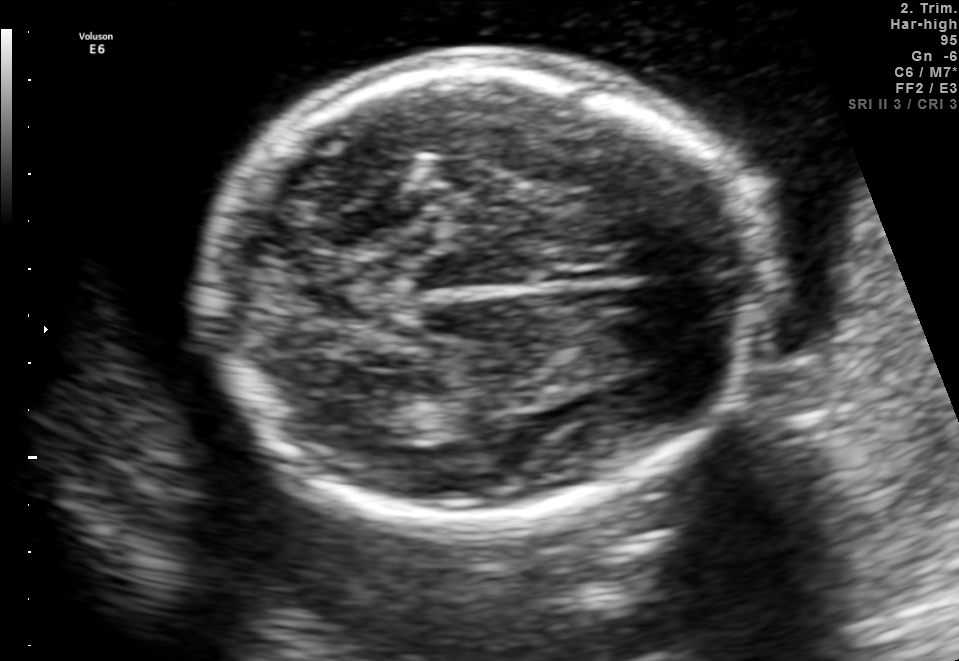
Fetal brain, trans-thalamic plane. Where is the fetal head?

Head bounding box: [204,59,771,520]